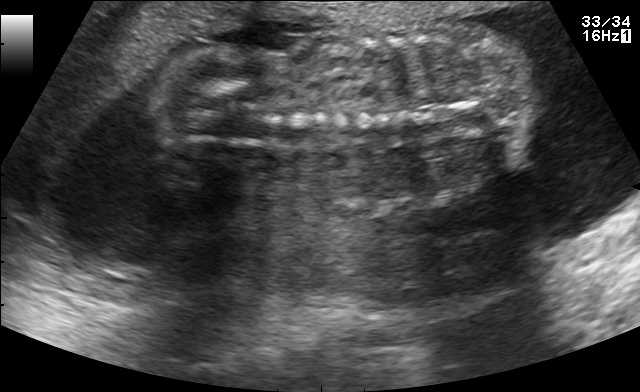
Classify this ultrasound image as one of these — fetal abdomen, fetal brain, fetal femur, fetal thorax, maternal cervix, or other. If it's fetal brain and one of the three standard brain planes (trans-thalamic, trans-cerebellum, trans-ventricular), name which.

Other